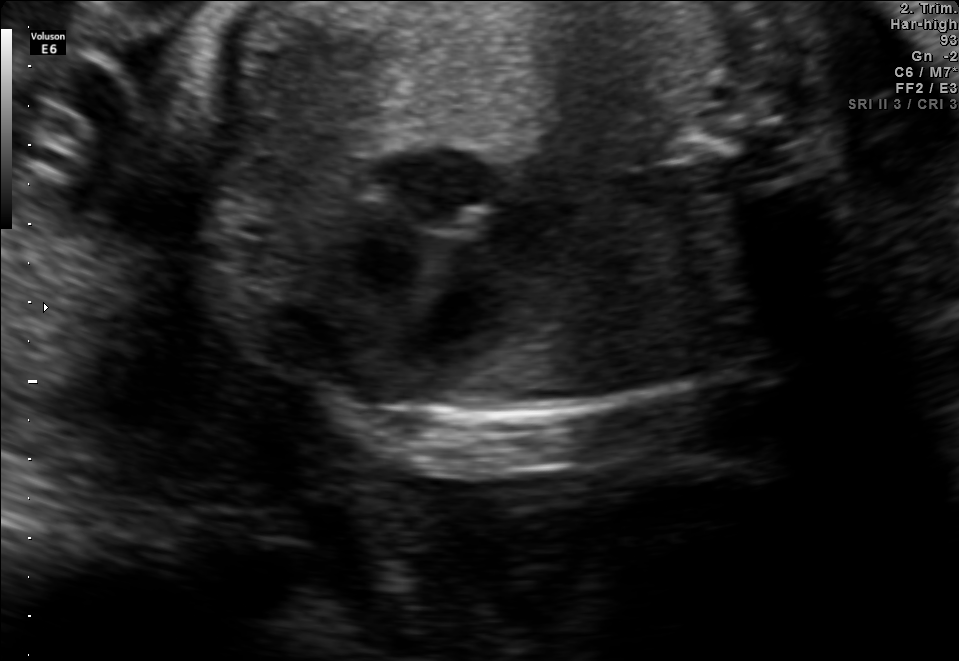
This is a 2D ultrasound frame. Does it show fetal abdomen, fetal brain, fetal femur, fetal thorax, maternal cervix, or other? If it's fetal brain and one of the three standard brain planes (trans-thalamic, trans-cerebellum, trans-ventricular), name which.

Fetal thorax